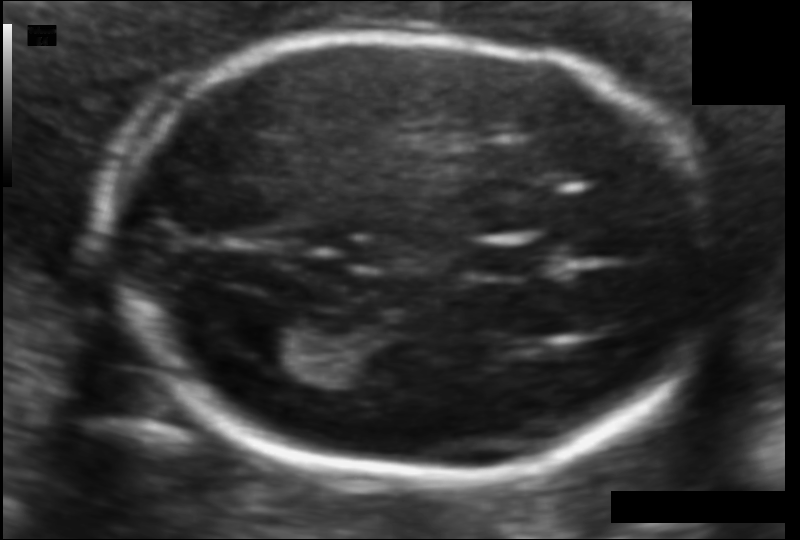
Fetal head ultrasound. Image width: 75.5 mm. Give [x1,y1,x2,y2] bounding boxes for each visible structure among: fetal head, CSP, LV.

Head: [107,35,720,477]
CSP: [471,240,539,279]
Lateral ventricle: [235,304,334,382]